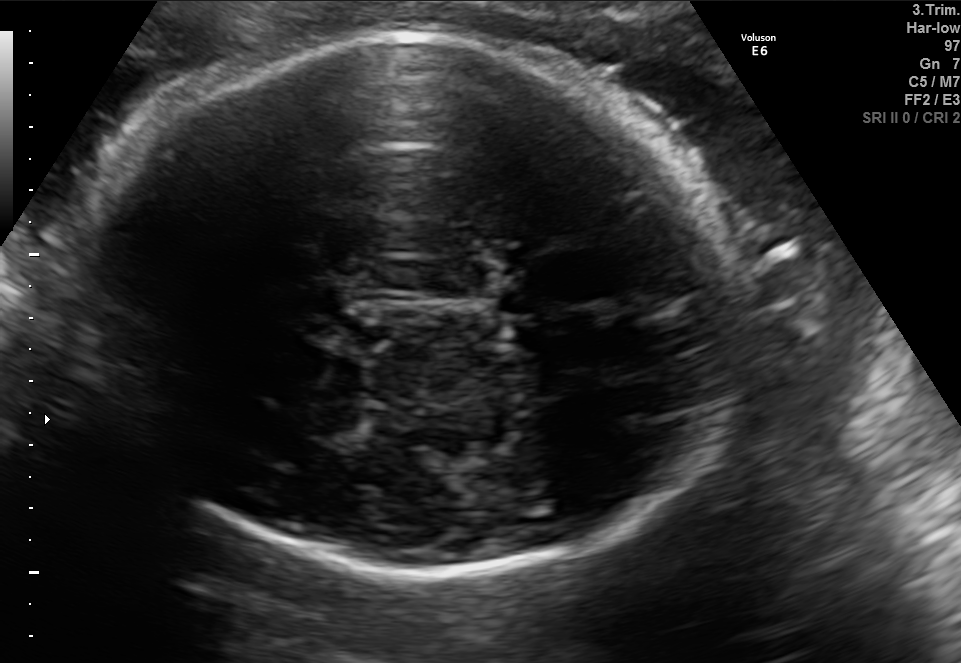
In this fetal brain, trans-thalamic plane, give the bounding box of the fetal head.

[80,37,735,578]